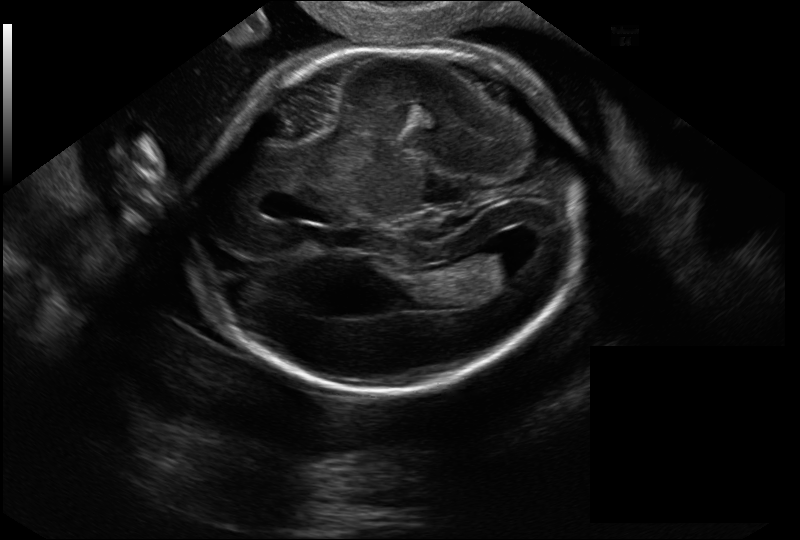
Measure the fetal head circumference shown in this ultrasound image. Image width: 115.6 mm.

Head circumference: 174.1 mm.